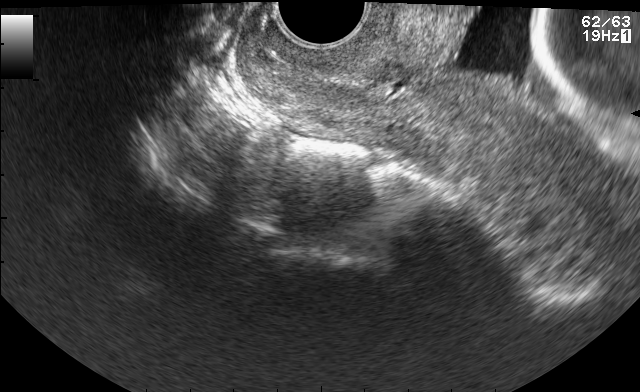
Classify this ultrasound image as one of these — fetal abdomen, fetal brain, fetal femur, fetal thorax, maternal cervix, or other. If it's fetal brain and one of the three standard brain planes (trans-thalamic, trans-cerebellum, trans-ventricular), name which.

Maternal cervix